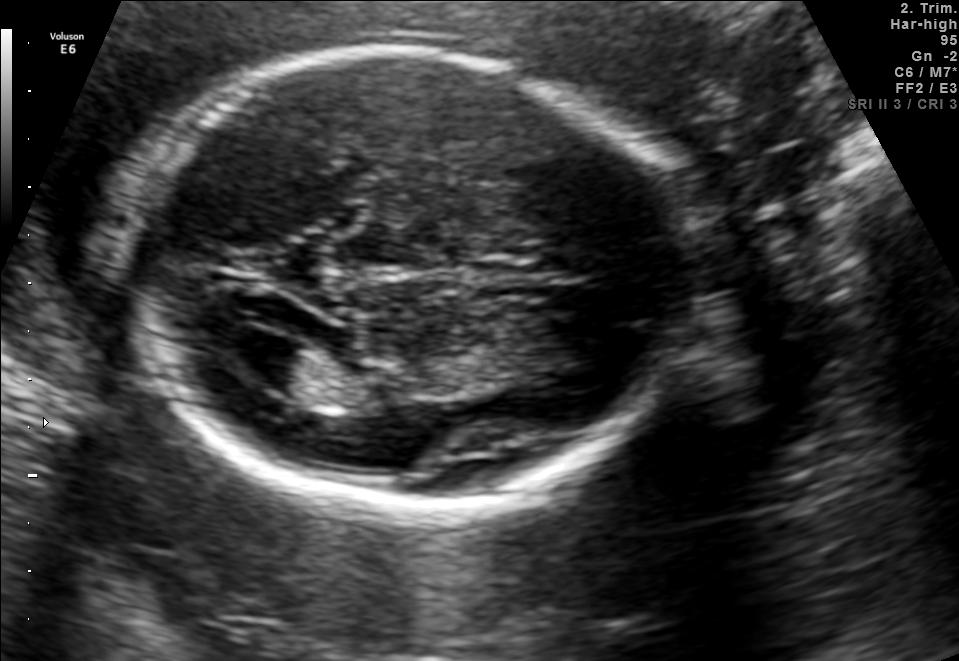
In this fetal brain, trans-ventricular plane, give the bounding box of the cavum septum pellucidum.

[470,264,553,300]